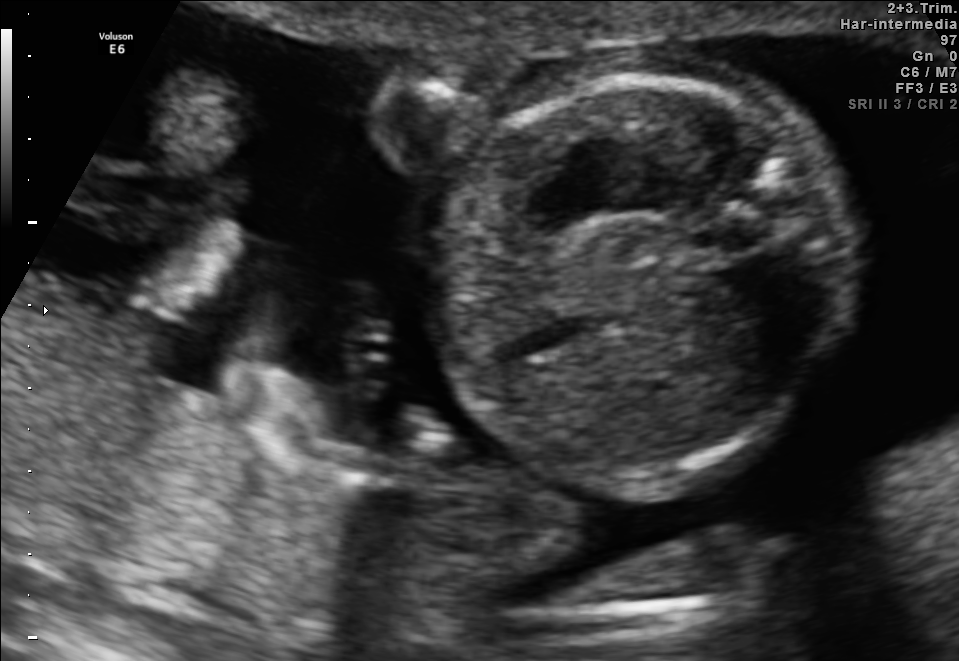
Classify this ultrasound image as one of these — fetal abdomen, fetal brain, fetal femur, fetal thorax, maternal cervix, or other. If it's fetal brain and one of the three standard brain planes (trans-thalamic, trans-cerebellum, trans-ventricular), name which.

Fetal abdomen